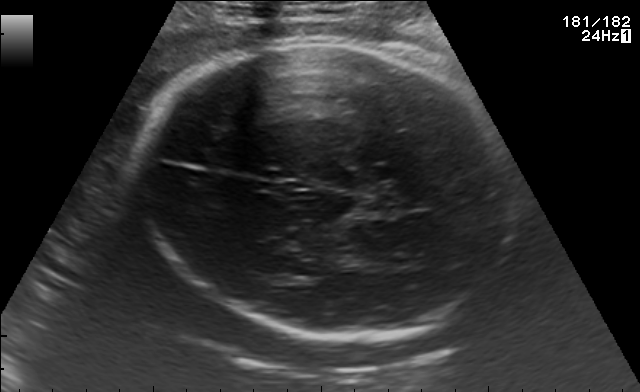
Fetal brain, trans-thalamic plane. Give [x1,y1,x2,y2] bounding boxes for each visible structure among: fetal head, CSP, LV.

Head: [138,41,511,336]